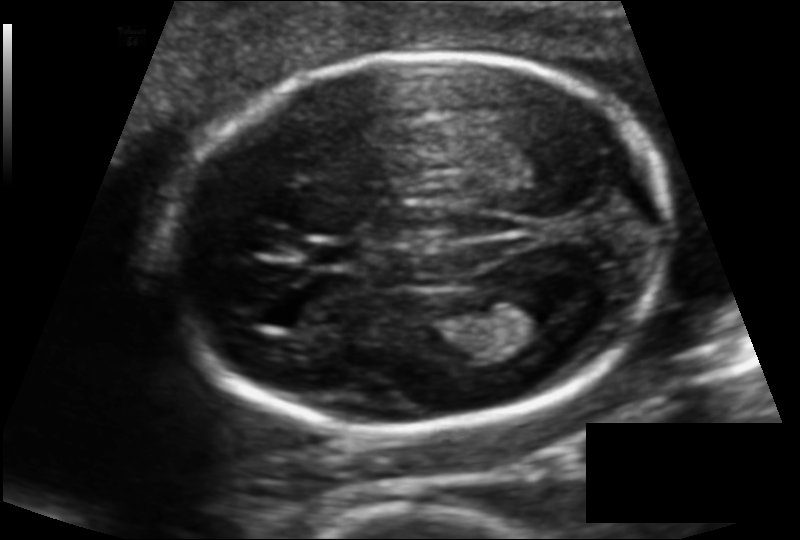
In this fetal head ultrasound, give bounding boxes for the head outline, cavum septum pellucidum (CSP), and lateral ventricle (LV), where visible. Image width: 95.8 mm.

Head: [171,51,672,431]
CSP: [307,242,360,268]
Lateral ventricle: [482,269,580,352]